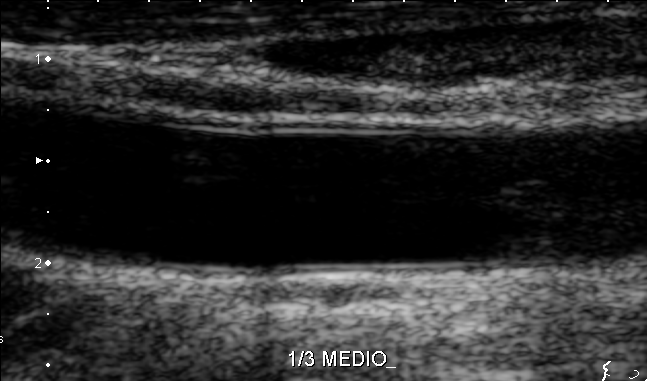
This is a 2D ultrasound frame. Does it show fetal abdomen, fetal brain, fetal femur, fetal thorax, maternal cervix, or other? If it's fetal brain and one of the three standard brain planes (trans-thalamic, trans-cerebellum, trans-ventricular), name which.

Other